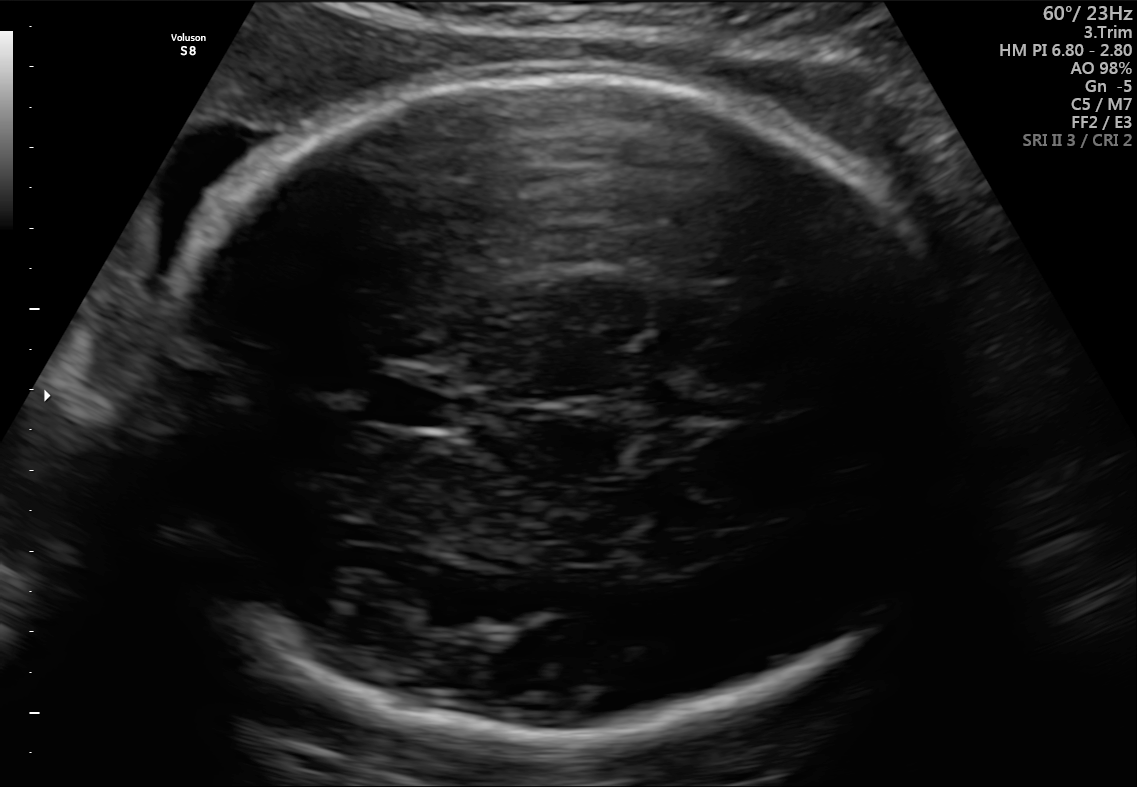
Fetal brain, trans-thalamic plane. Locate the cavum septum pellucidum.

CSP: [366,376,457,431]